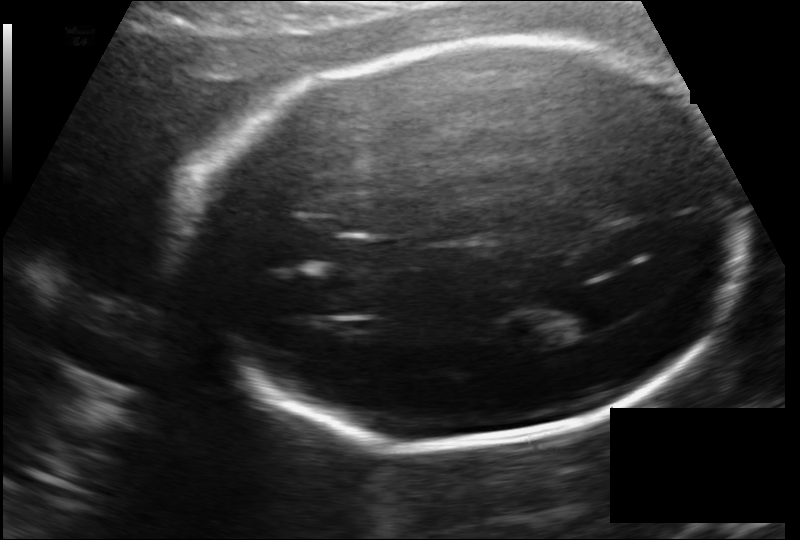
In this fetal head ultrasound, give the bounding box of the lateral ventricle. Image width: 112.6 mm.

[525,285,622,348]